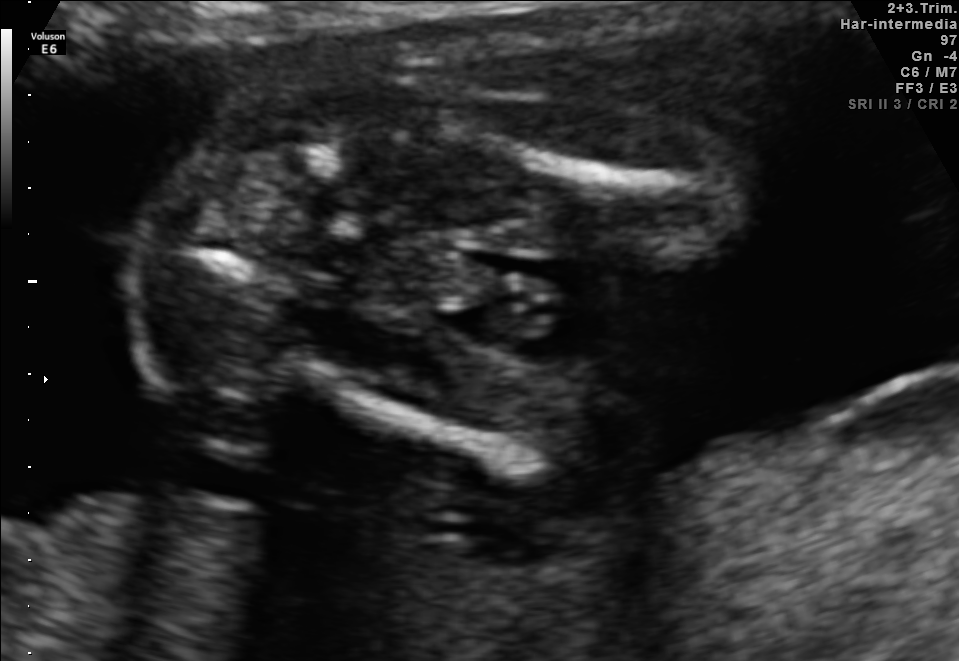
This is a 2D ultrasound frame. Does it show fetal abdomen, fetal brain, fetal femur, fetal thorax, maternal cervix, or other? If it's fetal brain and one of the three standard brain planes (trans-thalamic, trans-cerebellum, trans-ventricular), name which.

Fetal femur